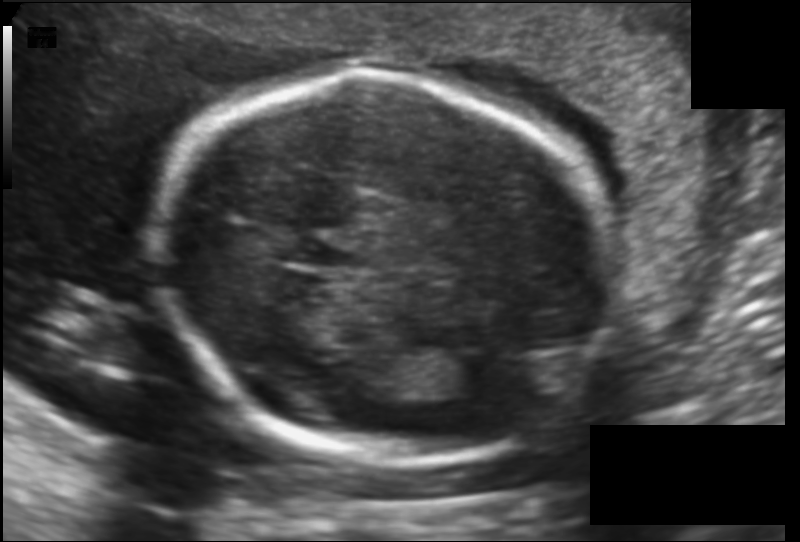
Fetal head ultrasound. Image width: 103.7 mm. Locate the fetal head.

Head: [165,72,618,463]